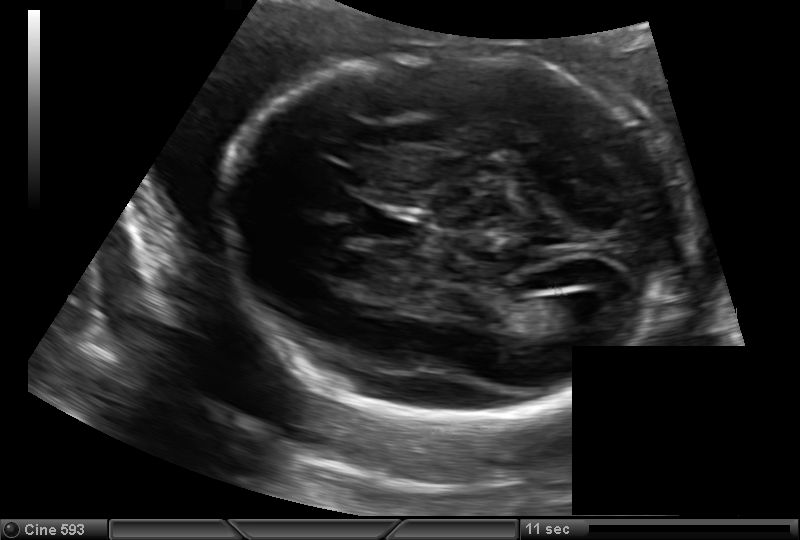
Fetal head ultrasound. Image width: 115.2 mm. Where is the cavum septum pellucidum?

CSP bounding box: [366,207,431,247]